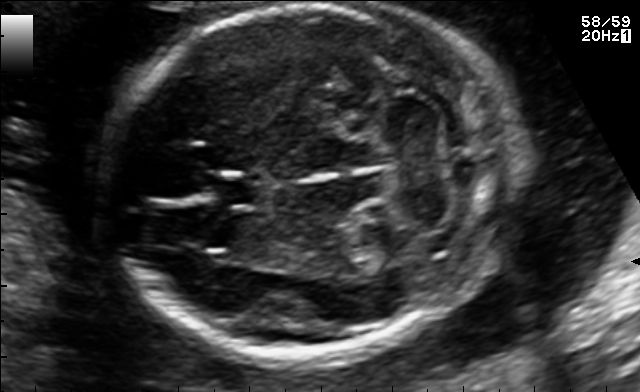
Fetal brain, trans-cerebellum plane. Locate the fetal head and, if visible, the cavum septum pellucidum (CSP) and lateral ventricle (LV). Give bounding boxes as [x1,y1,x2,y2].

Head: [110,3,521,355]
CSP: [207,173,263,207]